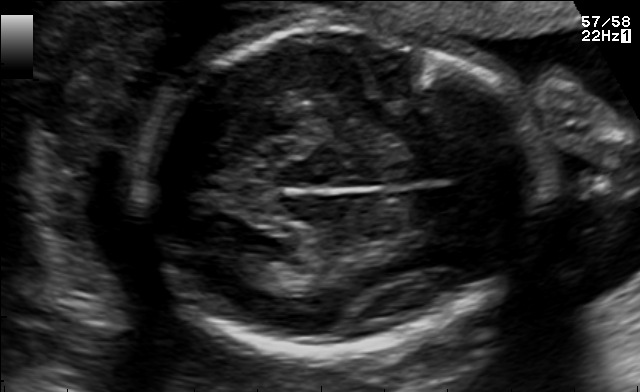
Fetal brain, trans-thalamic plane. Locate the fetal head.

Head: [143,24,522,353]